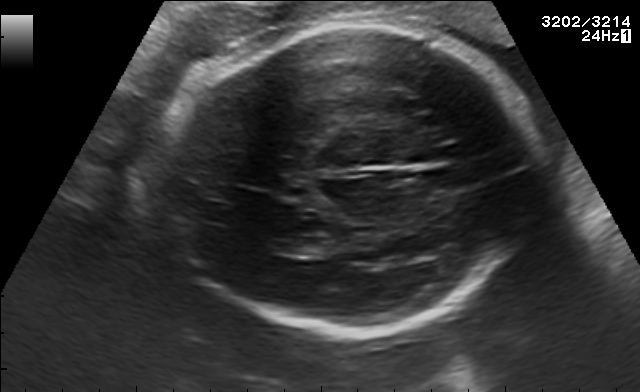
Fetal brain, trans-thalamic plane. Where is the fetal head?

Head bounding box: [162,21,540,337]